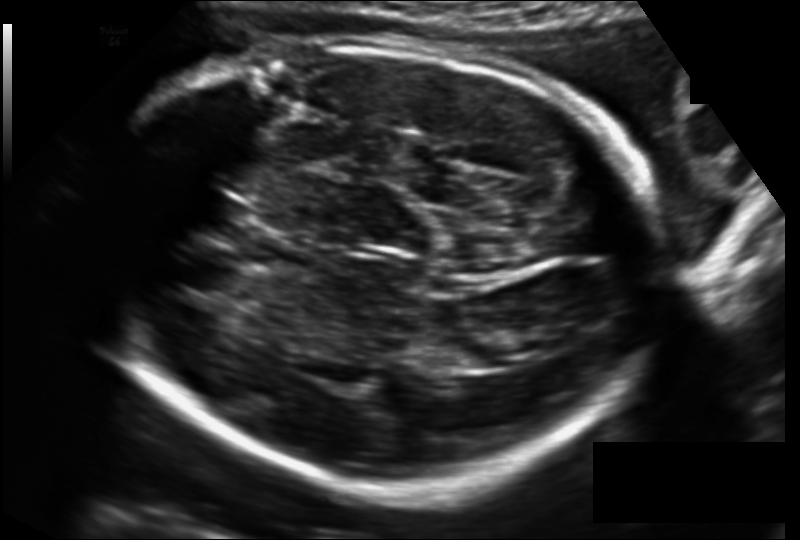
What is the fetal head circumference? Image width is 133.8 mm.

275.9 mm